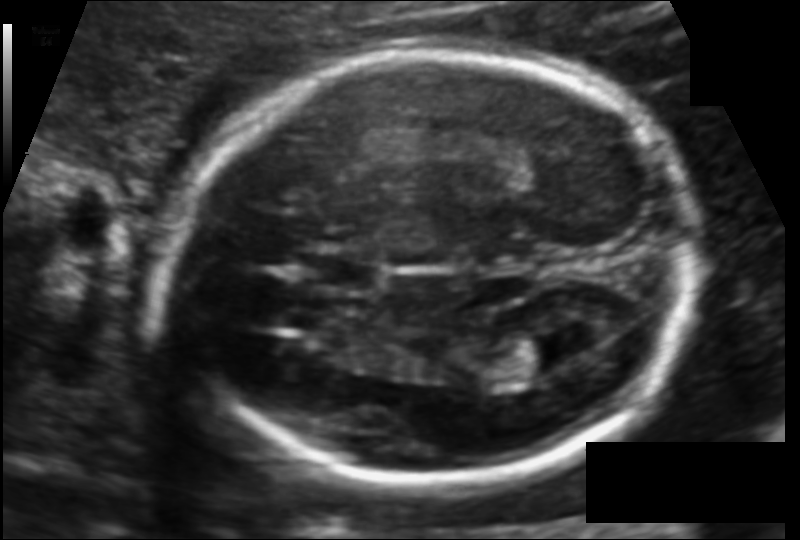
Fetal head ultrasound. Image width: 90.0 mm. Locate the cavum septum pellucidum.

CSP: [298,250,386,294]